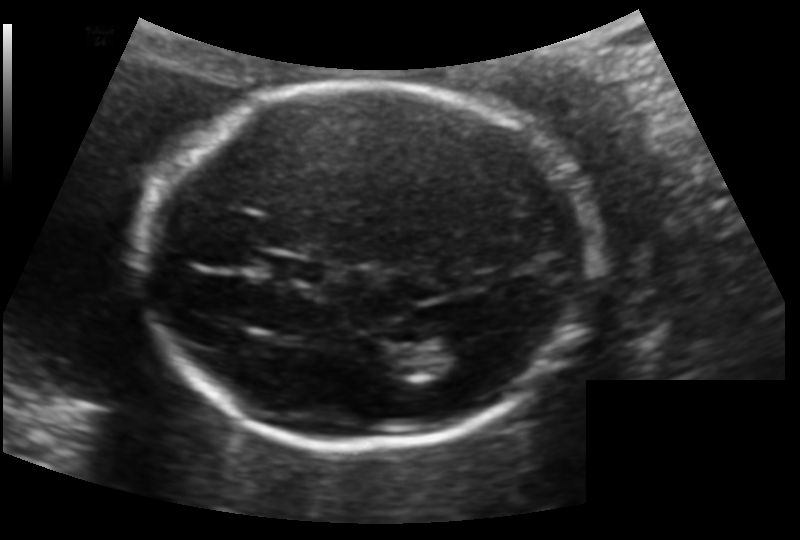
Fetal head ultrasound. Image width: 106.4 mm. Locate the cavum septum pellucidum.

CSP: [263,251,328,290]